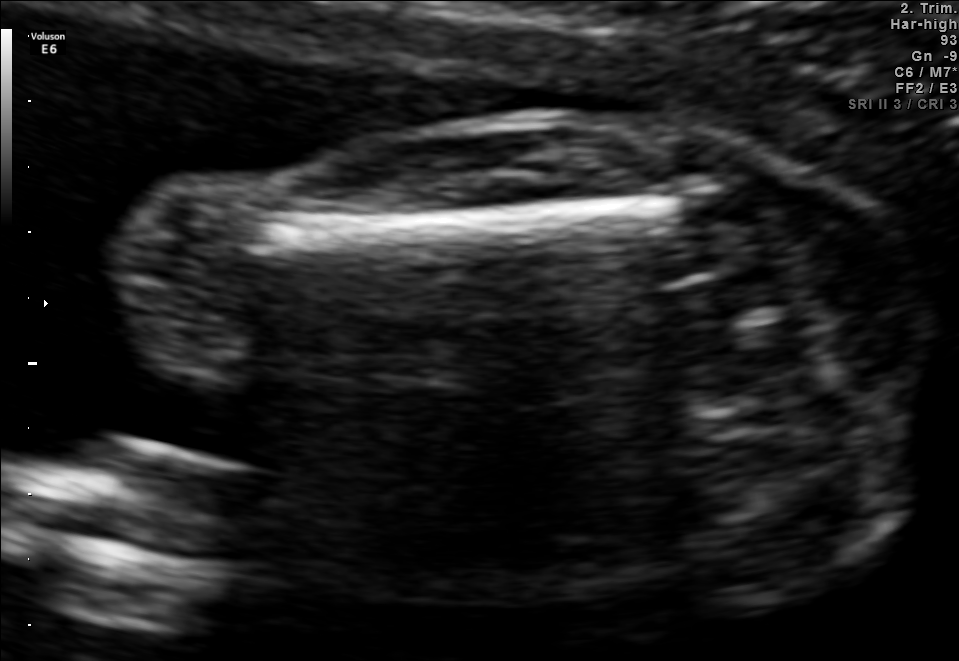
Which standard ultrasound plane is shown: fetal abdomen, fetal brain, fetal femur, fetal thorax, maternal cervix, or other? If it's fetal brain and one of the three standard brain planes (trans-thalamic, trans-cerebellum, trans-ventricular), name which.

Fetal femur